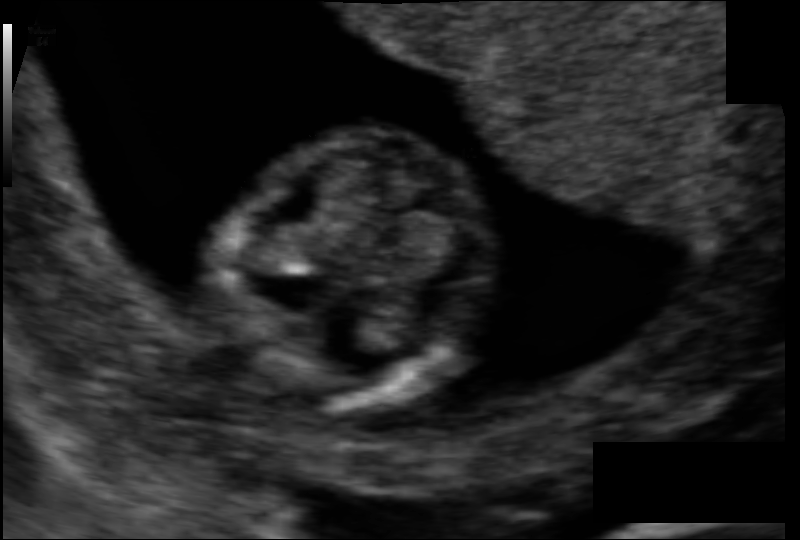
Fetal head ultrasound. Image width: 61.7 mm. Locate the fetal head.

Head: [221,130,494,408]